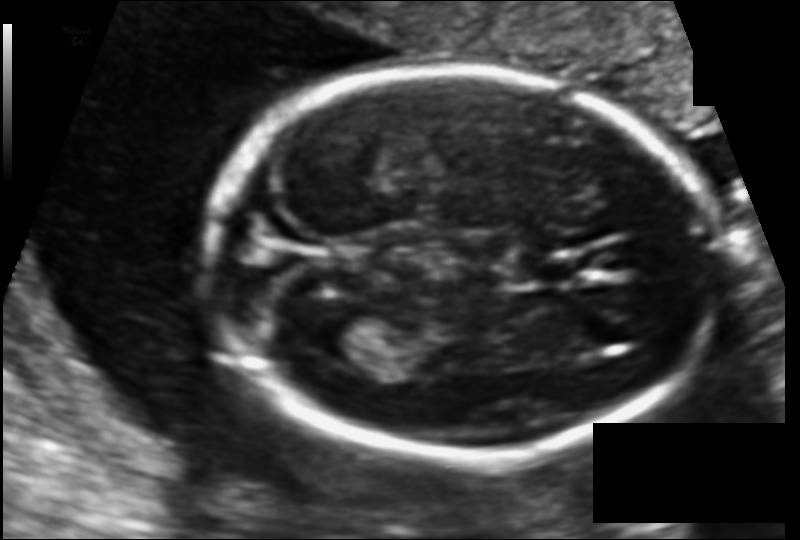
In this fetal head ultrasound, give the bounding box of the fetal head. Image width: 86.7 mm.

[211,67,716,457]